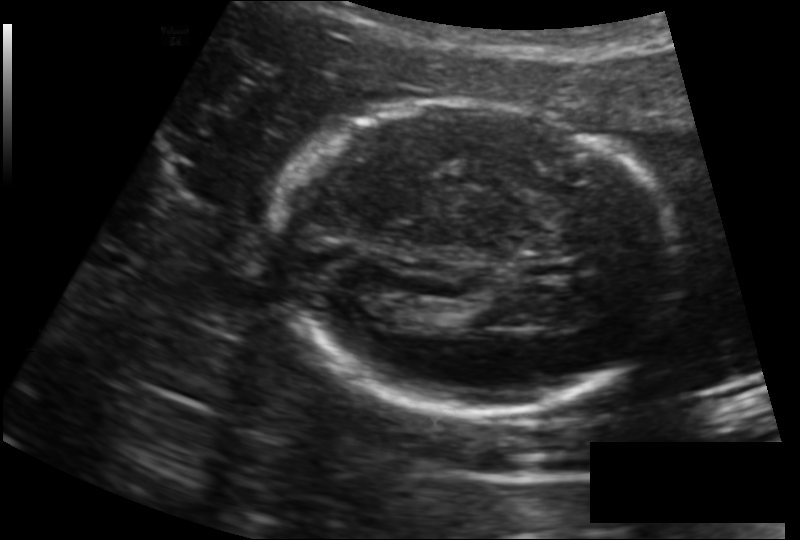
Estimate the fetal head circumference from this 2D ultrasound. Image width: 125.2 mm.

Head circumference: 183.8 mm.